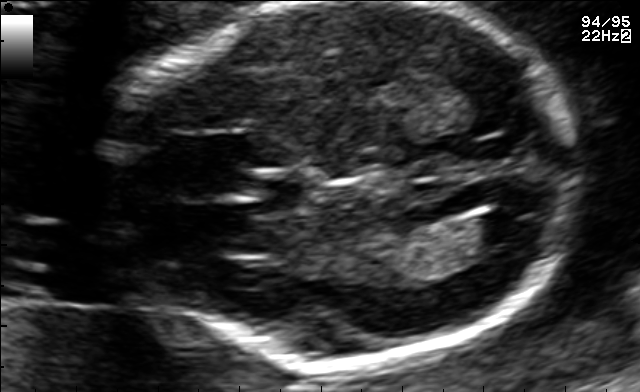
In this fetal brain, trans-ventricular plane, give bounding boxes for the head outline, cavum septum pellucidum (CSP), and lateral ventricle (LV), where visible.

Head: [93,2,599,374]
CSP: [251,180,306,211]
Lateral ventricle: [467,202,537,250]